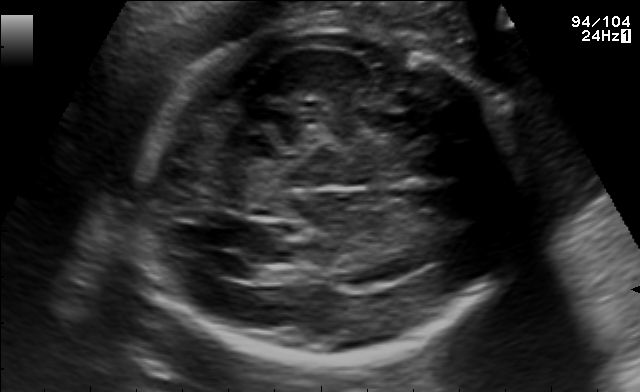
Classify this ultrasound image as one of these — fetal abdomen, fetal brain, fetal femur, fetal thorax, maternal cervix, or other. If it's fetal brain and one of the three standard brain planes (trans-thalamic, trans-cerebellum, trans-ventricular), name which.

Fetal brain (trans-ventricular plane)